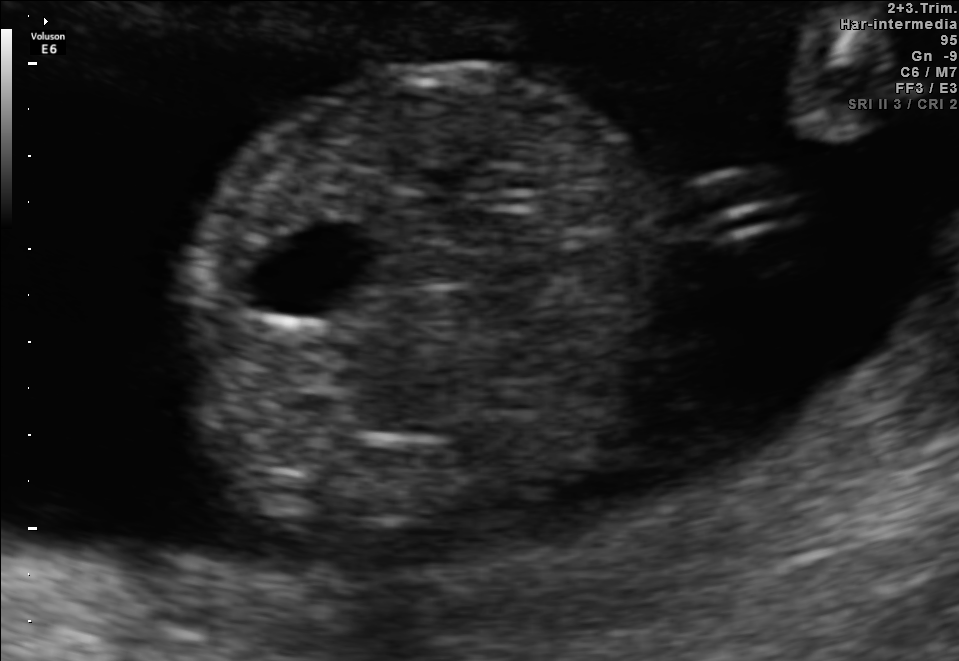
Identify the standard plane in this ultrasound image: fetal abdomen, fetal brain, fetal femur, fetal thorax, maternal cervix, or other. If it's fetal brain and one of the three standard brain planes (trans-thalamic, trans-cerebellum, trans-ventricular), name which.

Fetal abdomen